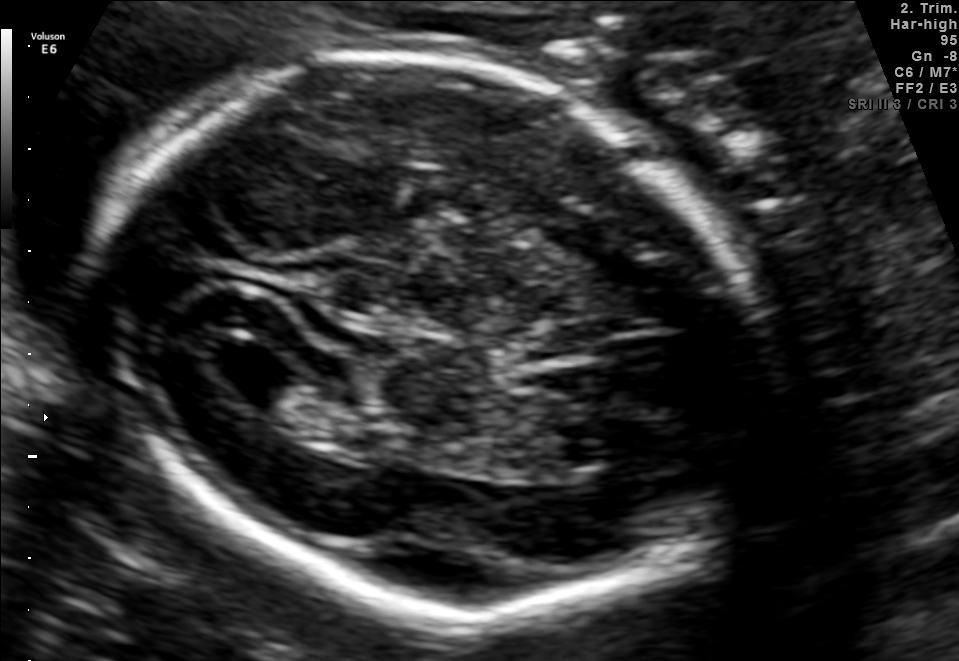
In this fetal brain, trans-ventricular plane, give the bounding box of the lateral ventricle.

[199,324,301,414]